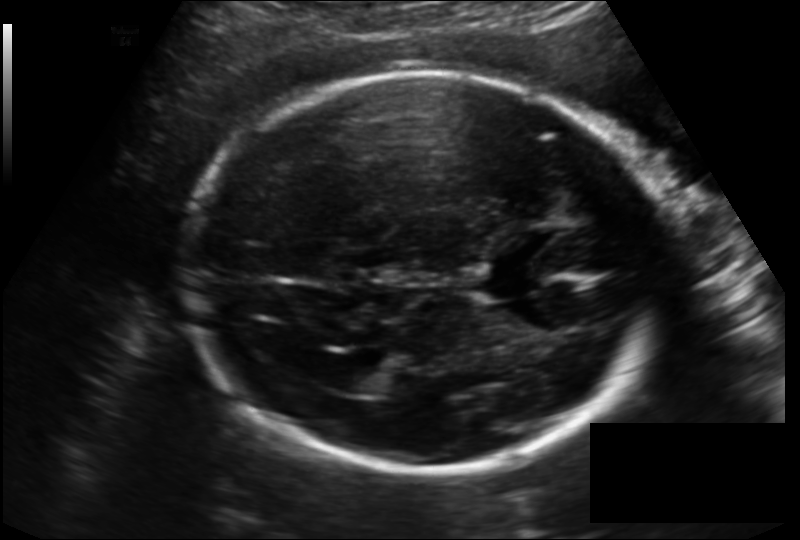
Fetal head ultrasound. Image width: 133.1 mm. Locate the fetal head.

Head: [189,74,663,476]